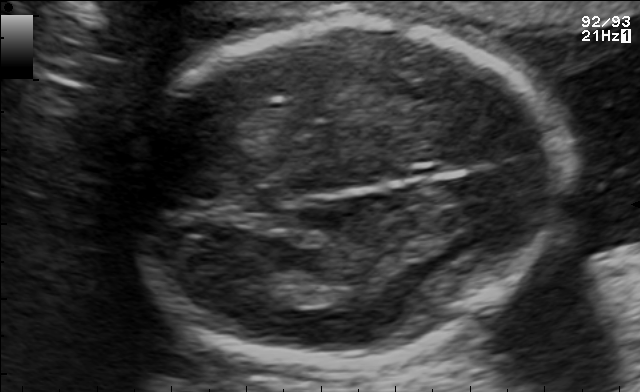
This is a 2D ultrasound frame. Does it show fetal abdomen, fetal brain, fetal femur, fetal thorax, maternal cervix, or other? If it's fetal brain and one of the three standard brain planes (trans-thalamic, trans-cerebellum, trans-ventricular), name which.

Fetal brain (trans-thalamic plane)